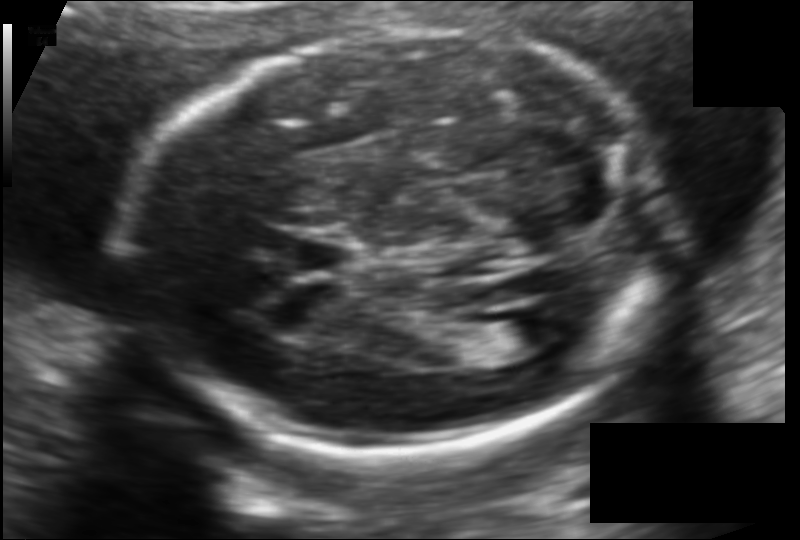
In this fetal head ultrasound, give the bounding box of the lateral ventricle. Image width: 94.7 mm.

[482,305,568,363]